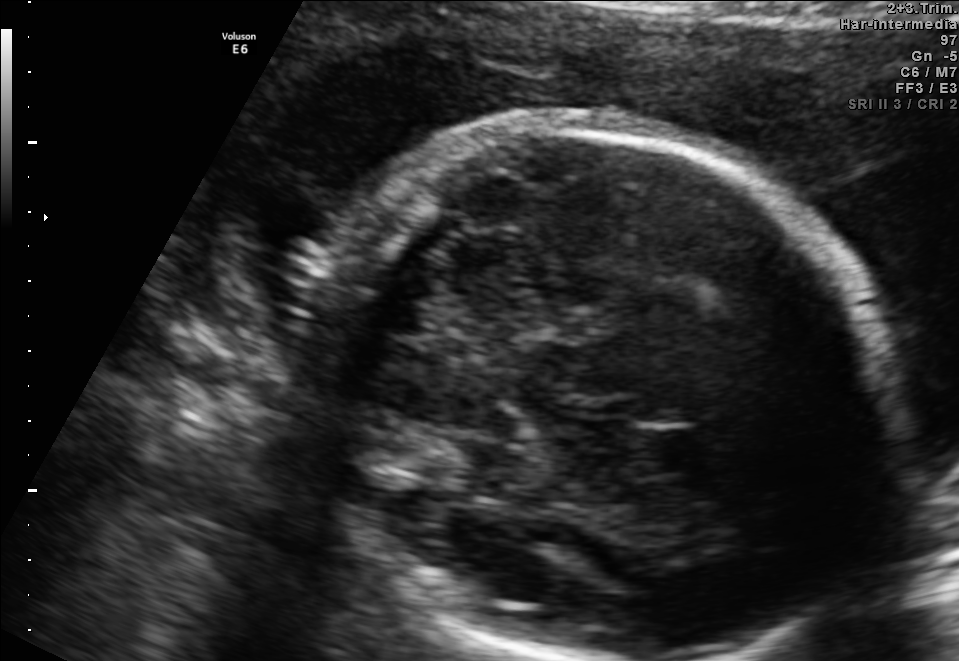
Which standard ultrasound plane is shown: fetal abdomen, fetal brain, fetal femur, fetal thorax, maternal cervix, or other? If it's fetal brain and one of the three standard brain planes (trans-thalamic, trans-cerebellum, trans-ventricular), name which.

Fetal brain (trans-thalamic plane)